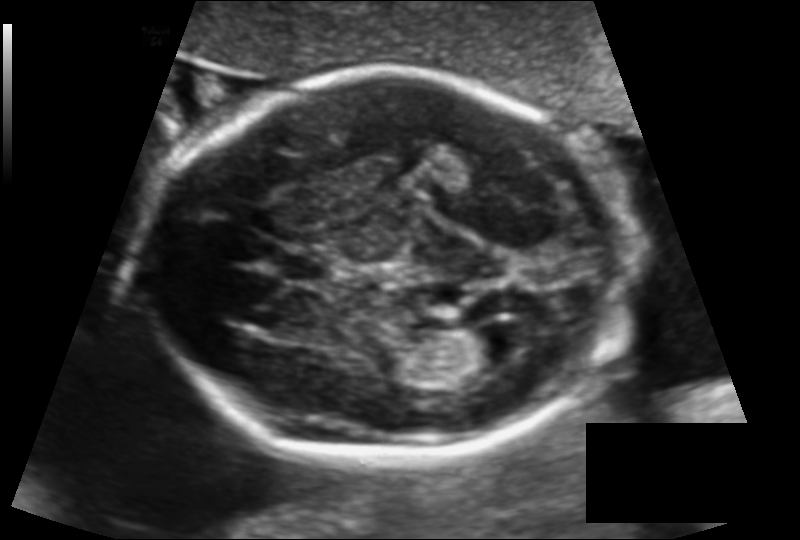
Fetal head ultrasound. Image width: 103.5 mm. Where is the cavum septum pellucidum?

CSP bounding box: [278,248,338,283]